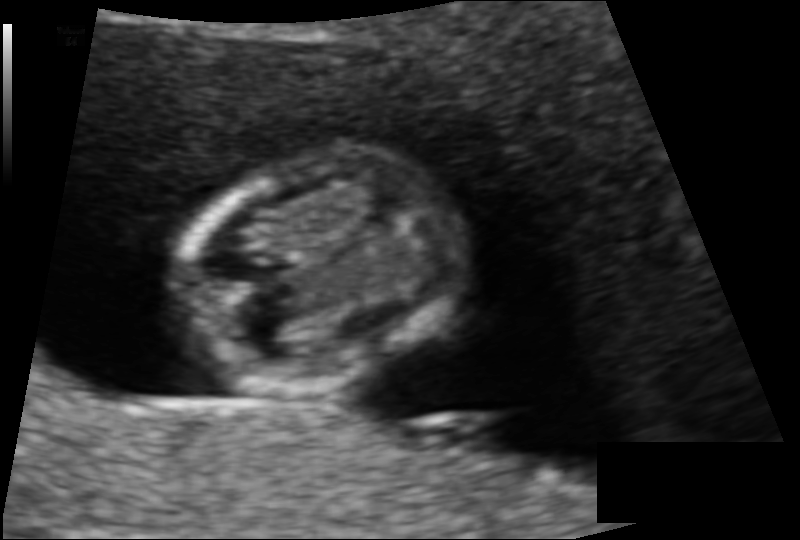
In this fetal head ultrasound, give bounding boxes for the head outline, cavum septum pellucidum (CSP), and lateral ventricle (LV), where visible. Image width: 68.5 mm.

Head: [172,151,468,399]